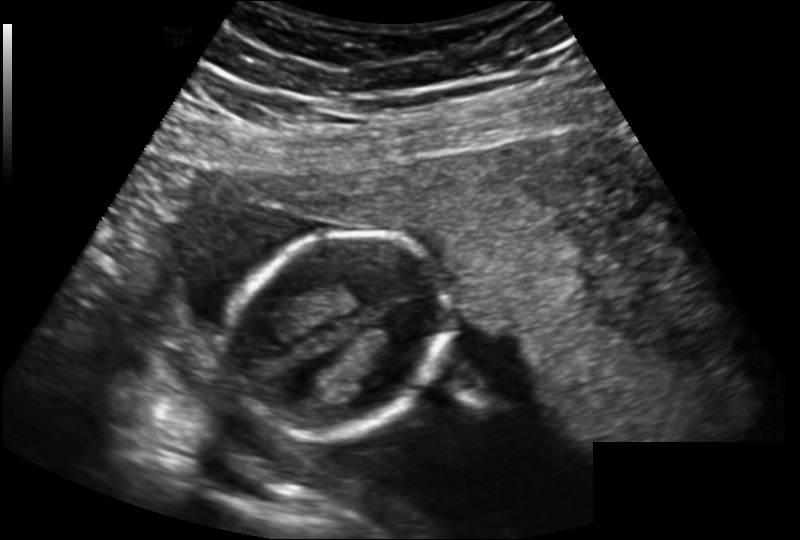
What is the fetal head circumference? Image width is 146.2 mm.

125.2 mm